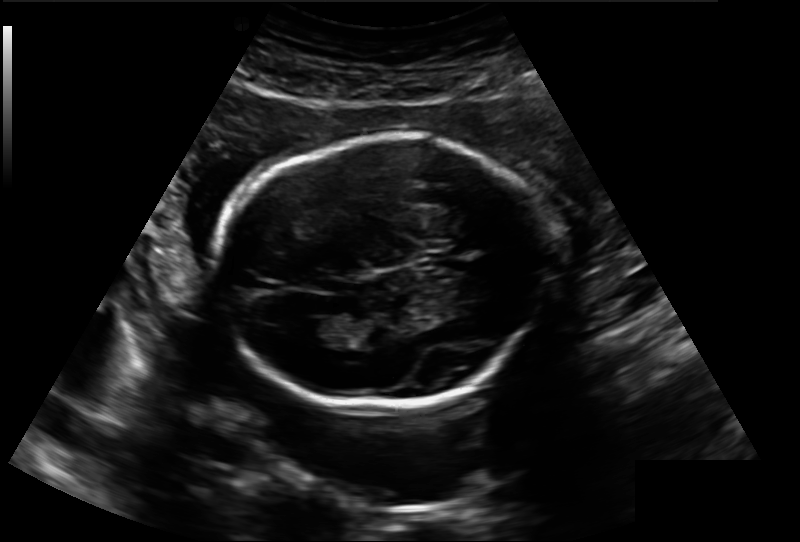
Estimate the fetal head circumference from this 2D ultrasound. Image width: 150.3 mm.

Head circumference: 183.7 mm.